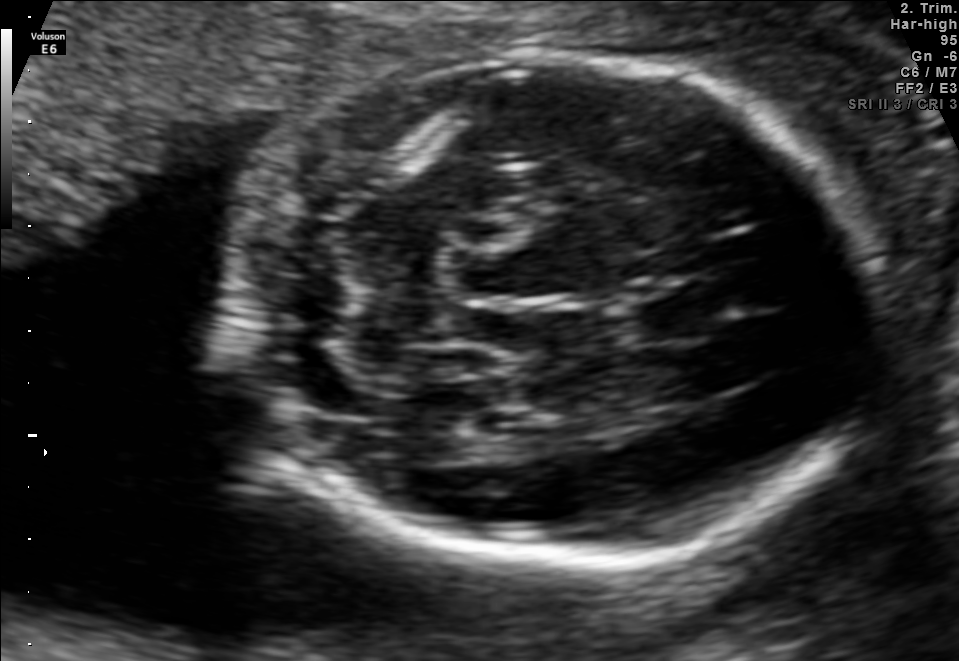
In this fetal brain, trans-cerebellum plane, give the bounding box of the fetal head.

[225,56,874,565]